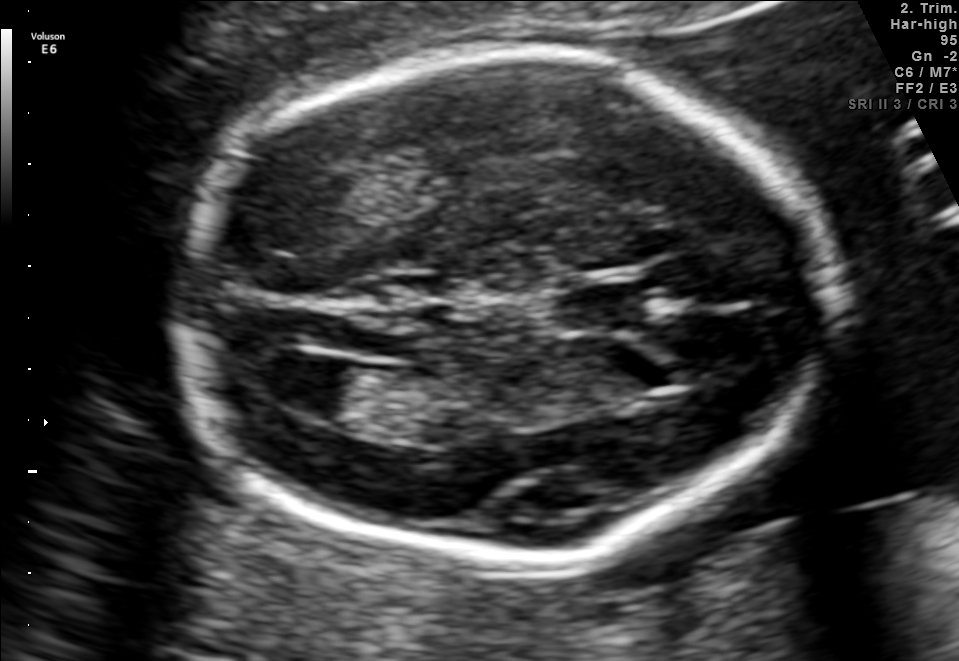
Fetal brain, trans-ventricular plane. Where is the lateral ventricle?

Lateral ventricle bounding box: [258,341,369,430]